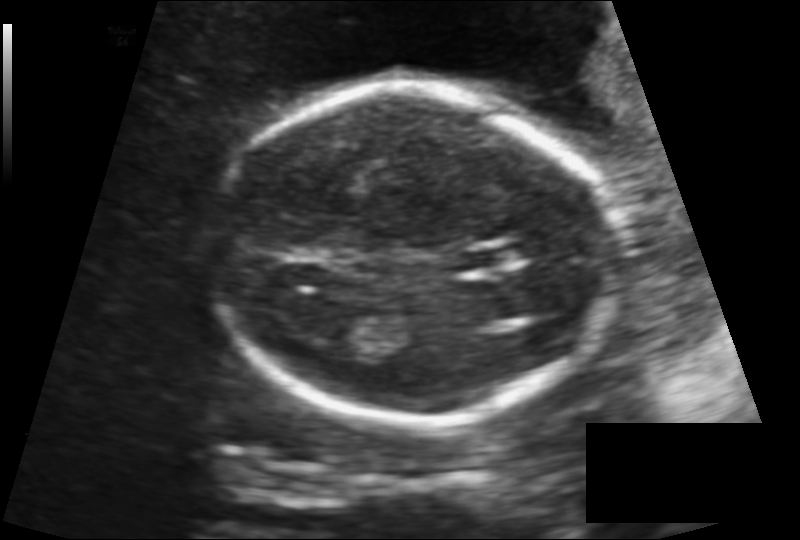
From this fetal ultrasound, estimate the head circumference (image width 110.1 mm).

Head circumference: 168.3 mm.